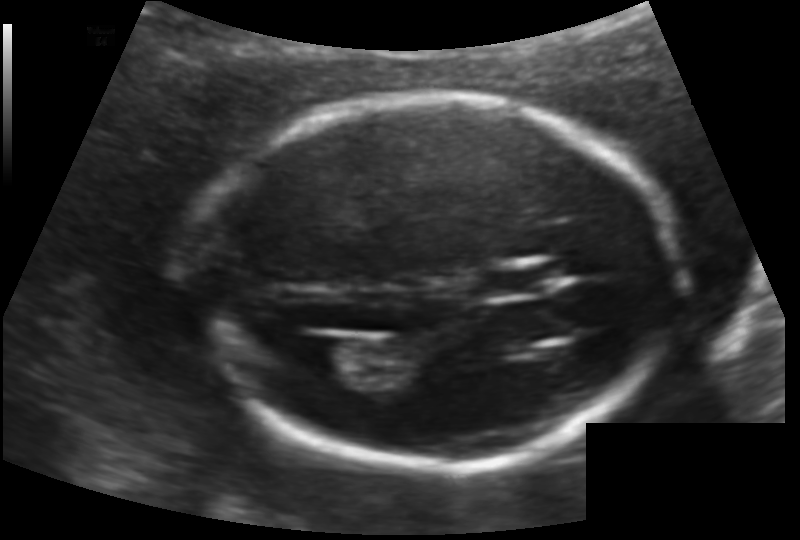
From this fetal ultrasound, estimate the head circumference (image width 99.5 mm).

Head circumference: 169.8 mm.